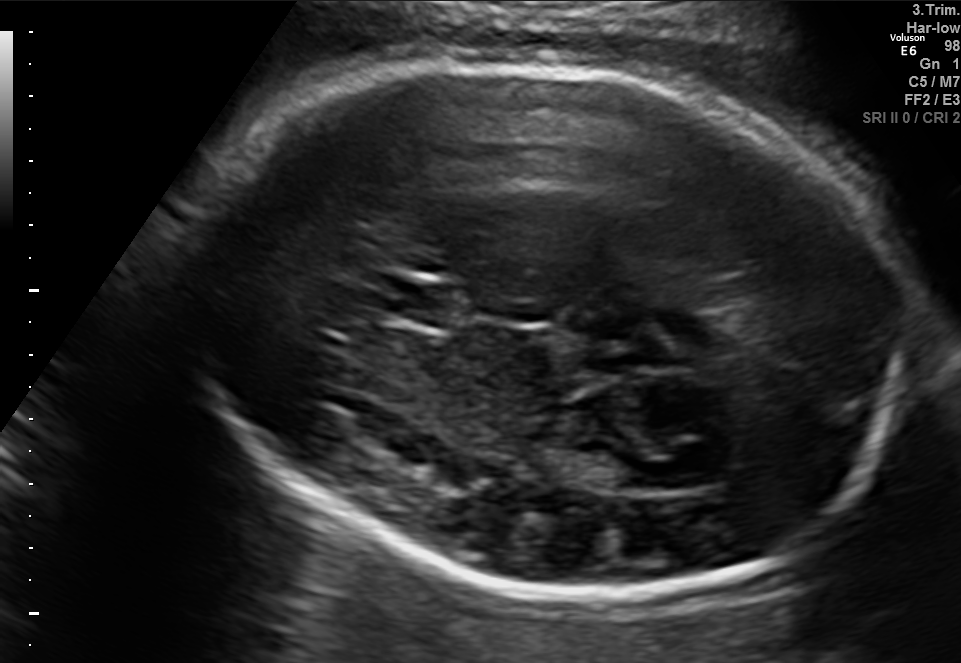
Fetal brain, trans-thalamic plane. Locate the fetal head and, if visible, the cavum septum pellucidum (CSP) and lateral ventricle (LV). Give bounding boxes as [x1,y1,x2,y2].

Head: [178,62,927,593]
CSP: [377,277,473,331]
Lateral ventricle: [562,449,652,491]